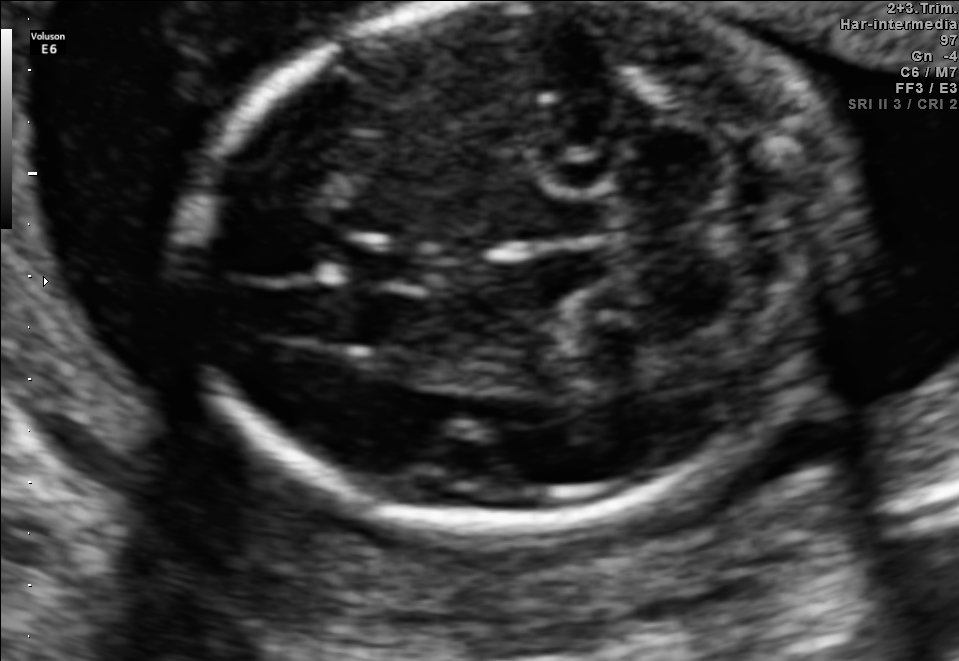
Fetal brain, trans-cerebellum plane. Locate the fetal head.

Head: [181,6,850,517]